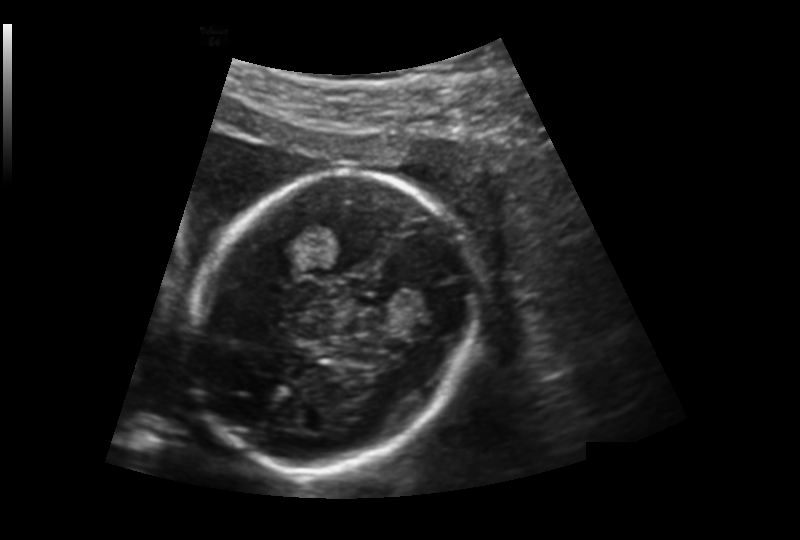
Fetal head ultrasound. Image width: 140.4 mm. Locate the fetal head.

Head: [186,171,469,467]